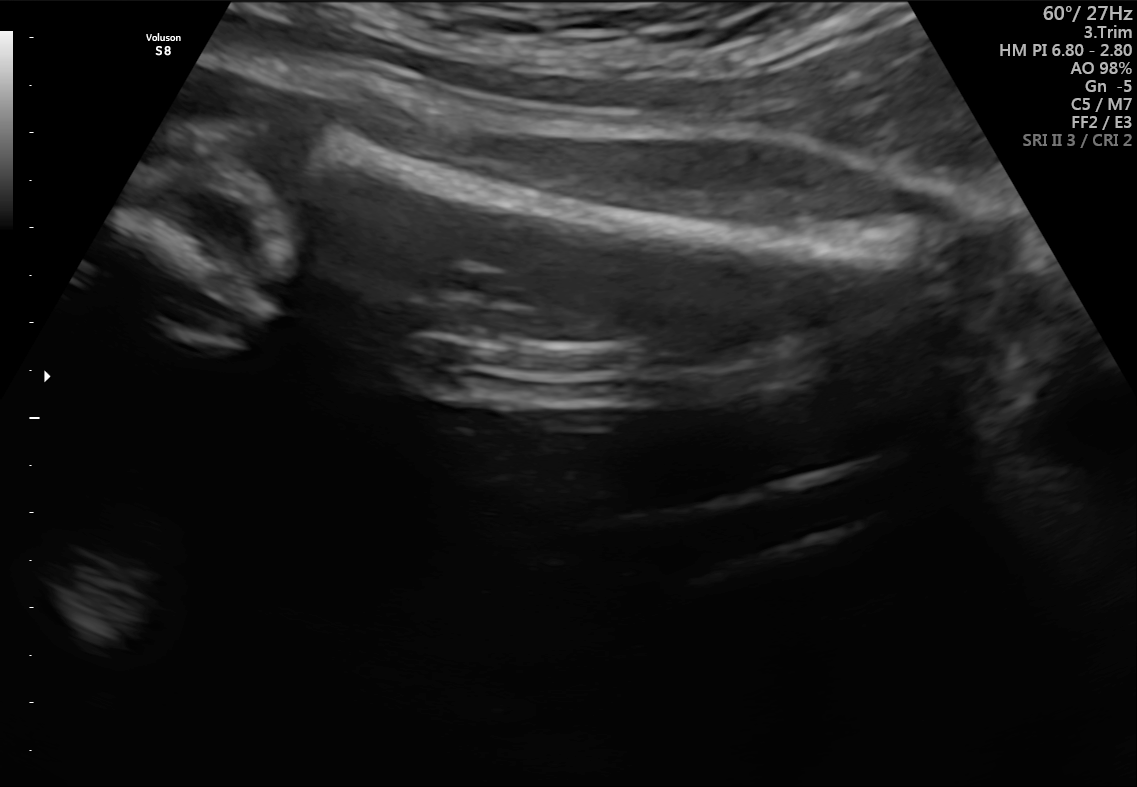
Identify the standard plane in this ultrasound image: fetal abdomen, fetal brain, fetal femur, fetal thorax, maternal cervix, or other. If it's fetal brain and one of the three standard brain planes (trans-thalamic, trans-cerebellum, trans-ventricular), name which.

Fetal femur